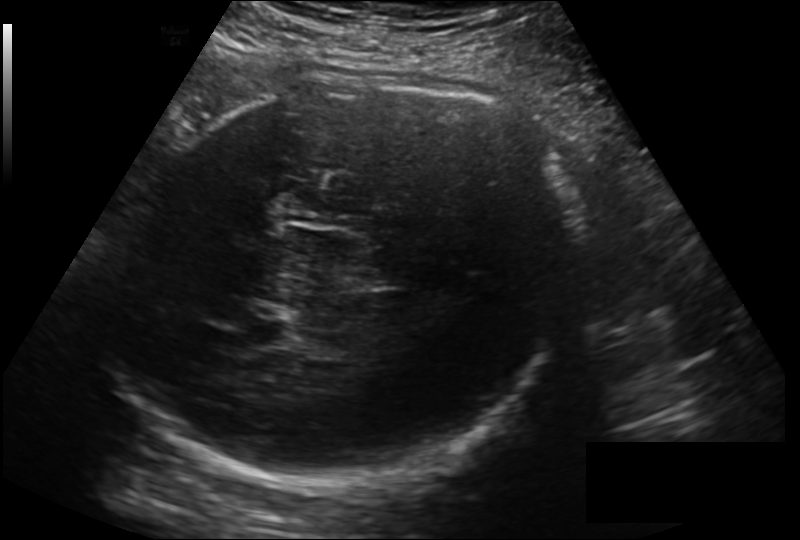
From this fetal ultrasound, estimate the head circumference (image width 168.5 mm).

Head circumference: 299.2 mm.